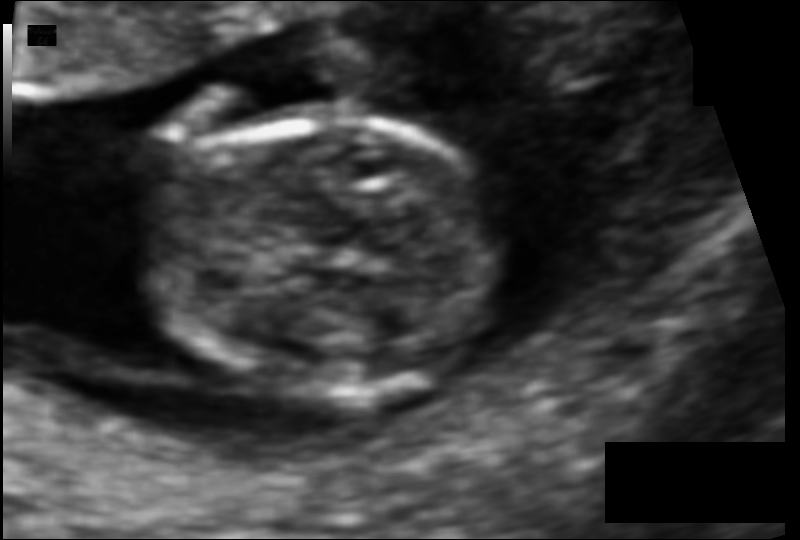
Estimate the fetal head circumference from this 2D ultrasound. Image width: 58.2 mm.

Head circumference: 73.8 mm.